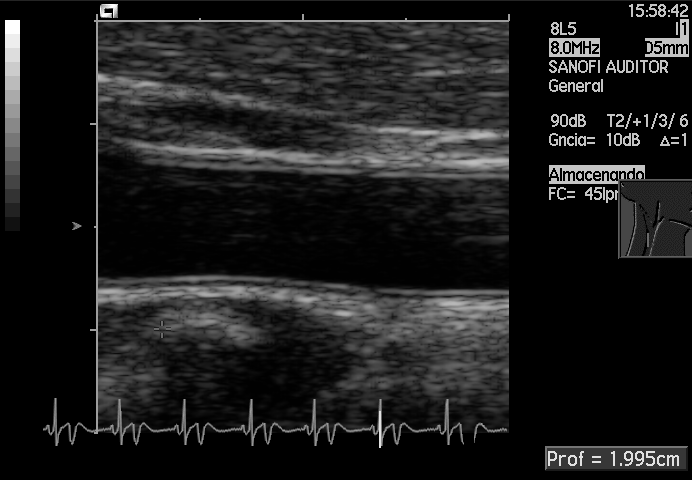
This is a 2D ultrasound frame. Does it show fetal abdomen, fetal brain, fetal femur, fetal thorax, maternal cervix, or other? If it's fetal brain and one of the three standard brain planes (trans-thalamic, trans-cerebellum, trans-ventricular), name which.

Other